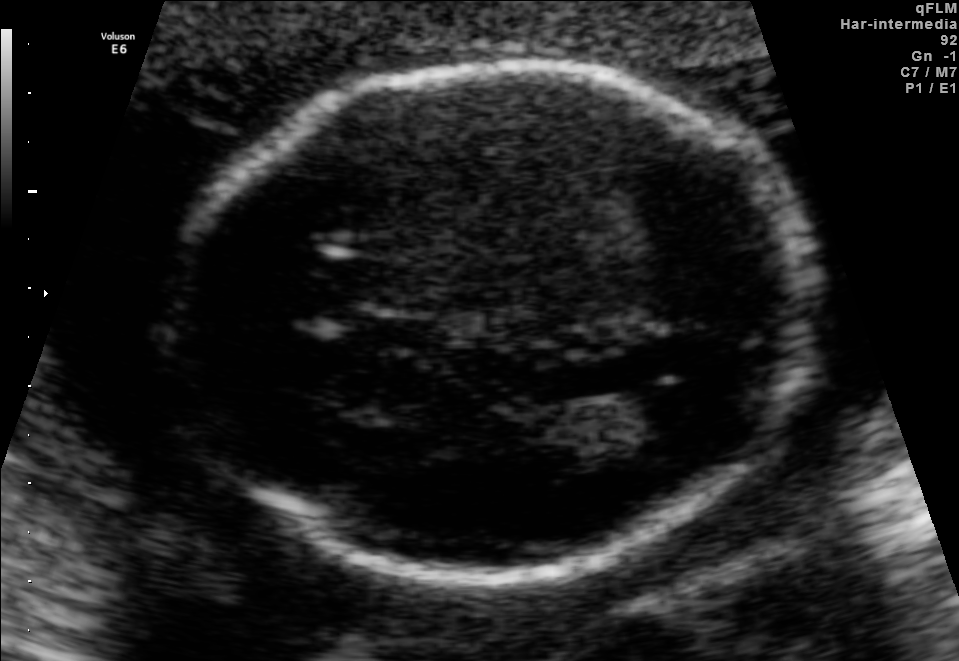
Fetal brain, trans-ventricular plane. Locate the fetal head.

Head: [159,58,826,589]